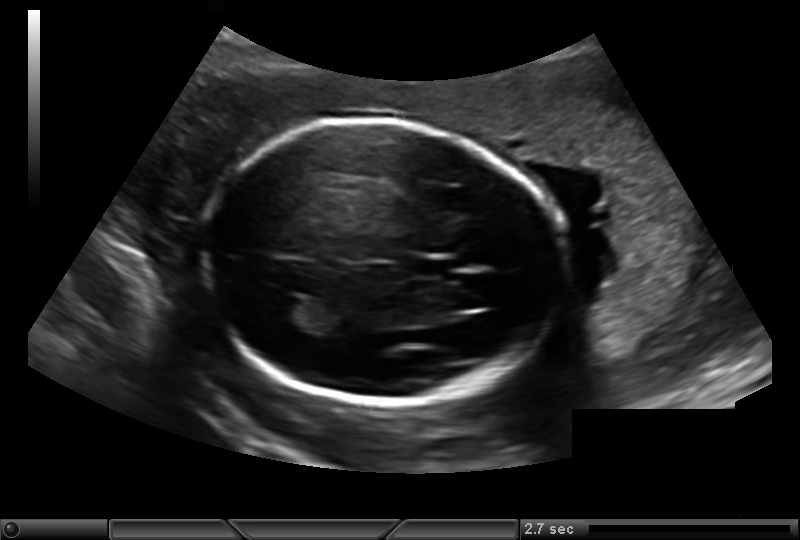
From this fetal ultrasound, estimate the head circumference (image width 154.2 mm).

Head circumference: 202.7 mm.